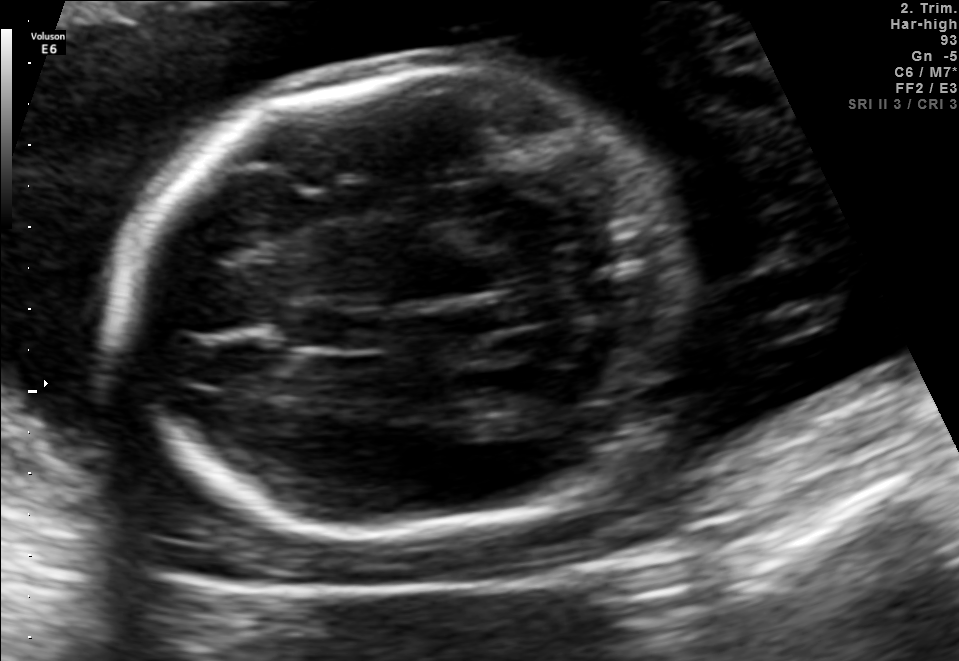
Fetal brain, trans-cerebellum plane. Locate the fetal head and, if visible, the cavum septum pellucidum (CSP) and lateral ventricle (LV). Give bounding boxes as [x1,y1,x2,y2].

Head: [122,66,673,545]
CSP: [289,311,375,352]